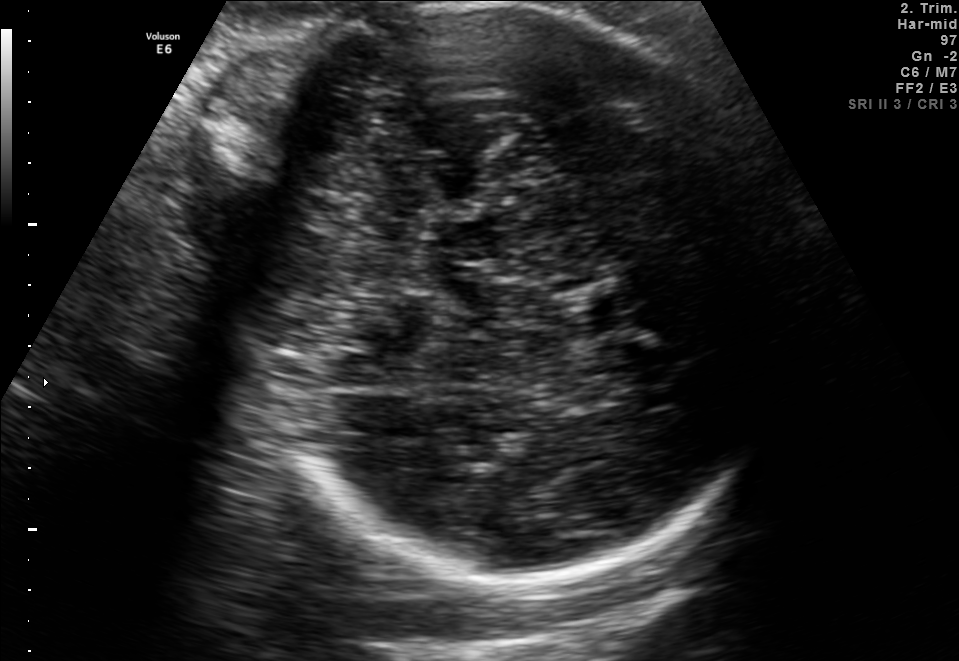
Fetal brain, trans-thalamic plane. Where is the fetal head?

Head bounding box: [242,2,775,585]